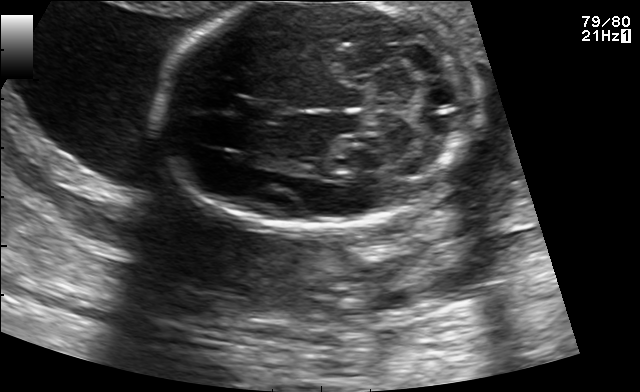
In this fetal brain, trans-cerebellum plane, give bounding boxes for the head outline, cavum septum pellucidum (CSP), and lateral ventricle (LV), where visible.

Head: [156,3,483,228]
CSP: [236,97,287,125]